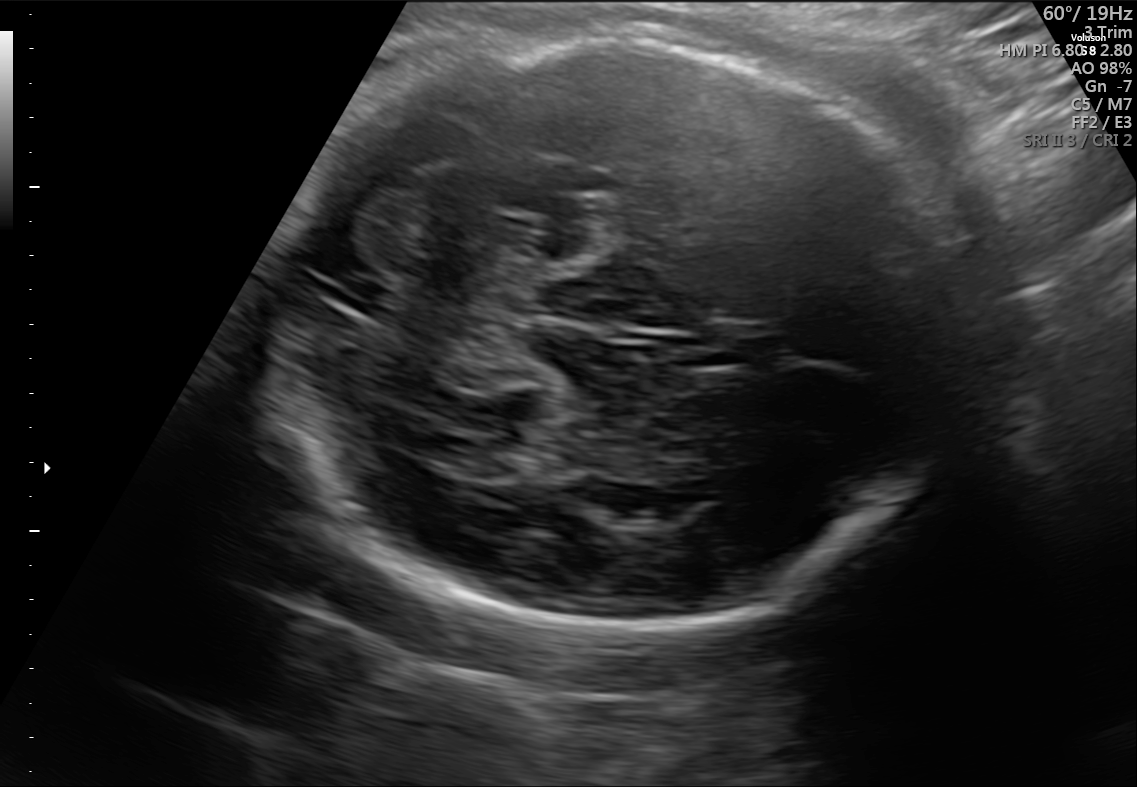
Fetal brain, trans-cerebellum plane. Locate the fetal head and, if visible, the cavum septum pellucidum (CSP) and lateral ventricle (LV). Give bounding boxes as [x1,y1,x2,y2].

Head: [274,36,960,627]